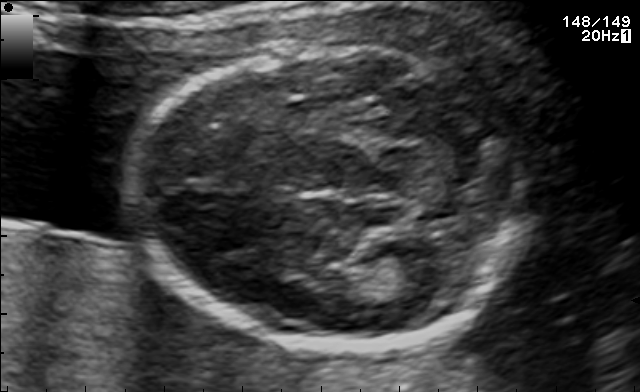
Fetal brain, trans-thalamic plane. Locate the fetal head and, if visible, the cavum septum pellucidum (CSP) and lateral ventricle (LV). Give bounding boxes as [x1,y1,x2,y2].

Head: [133,47,521,347]